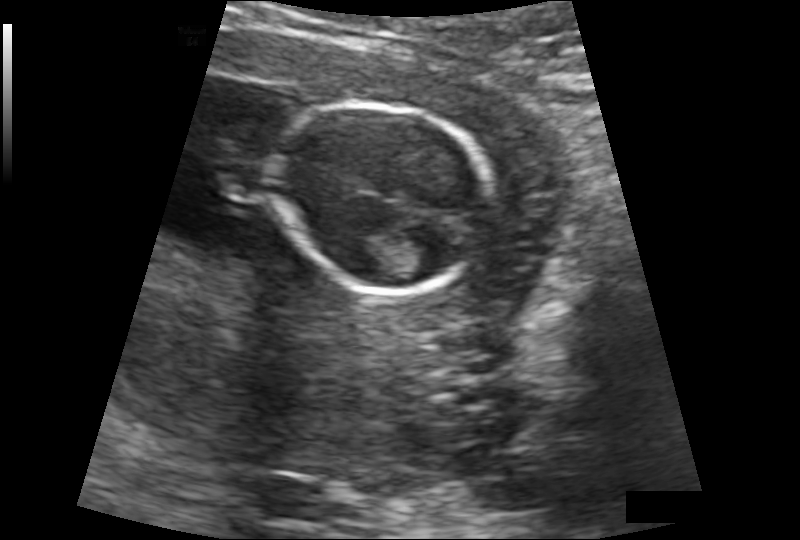
In this fetal head ultrasound, give bounding boxes for the head outline, cavum septum pellucidum (CSP), and lateral ventricle (LV), where visible. Image width: 105.8 mm.

Head: [274,105,492,291]